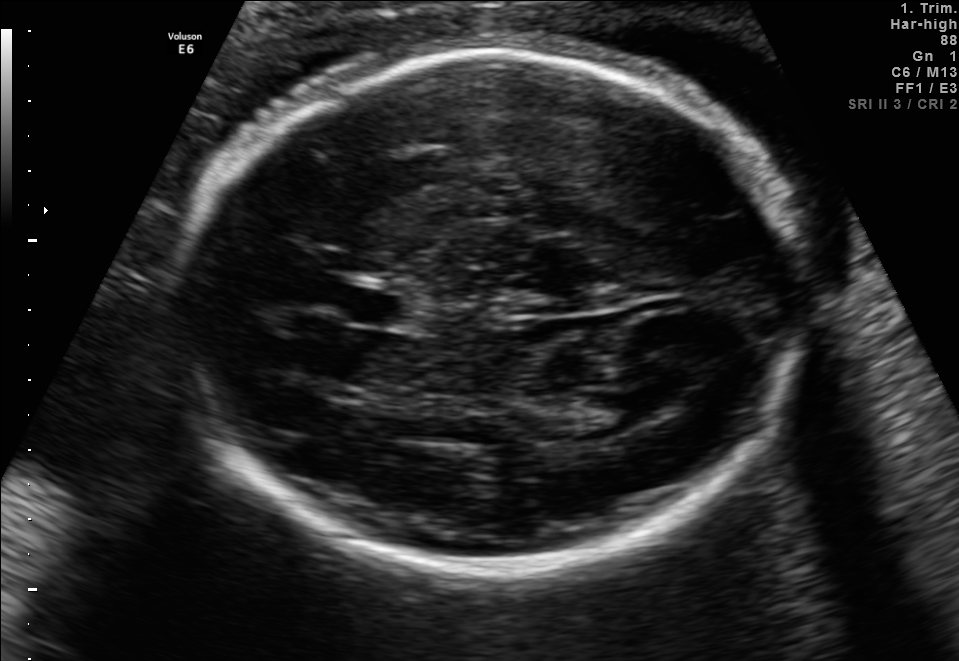
In this fetal brain, trans-thalamic plane, give the bounding box of the fetal head.

[180,54,819,573]